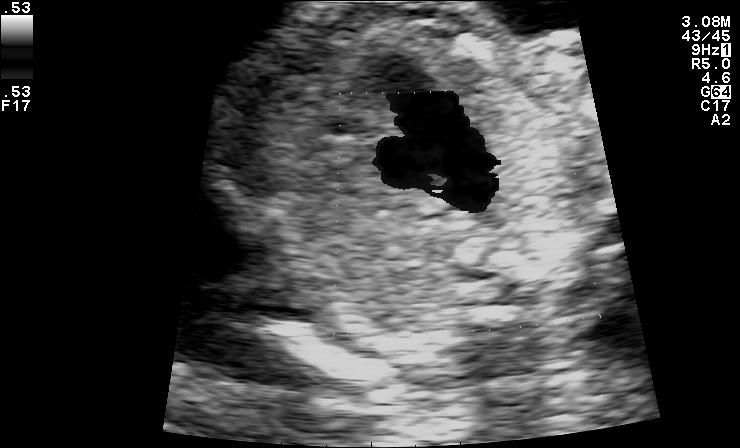
Which standard ultrasound plane is shown: fetal abdomen, fetal brain, fetal femur, fetal thorax, maternal cervix, or other? If it's fetal brain and one of the three standard brain planes (trans-thalamic, trans-cerebellum, trans-ventricular), name which.

Other